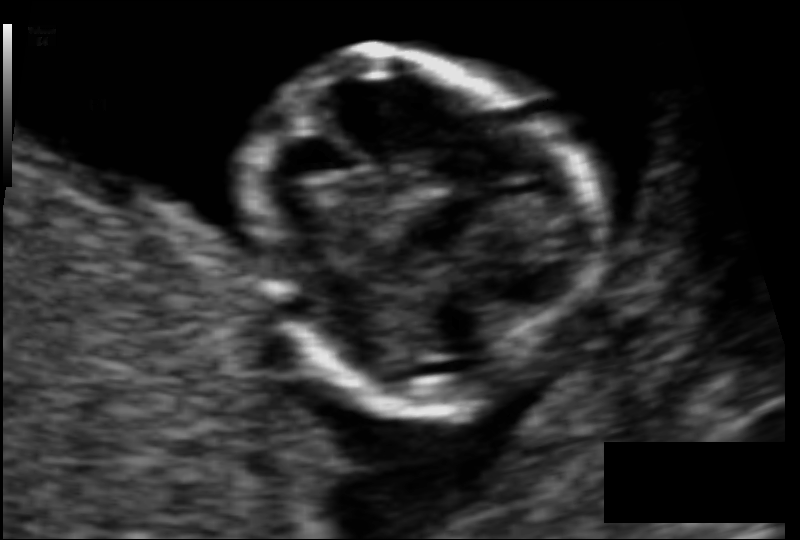
Estimate the fetal head circumference from this 2D ultrasound. Image width: 54.6 mm.

Head circumference: 75.8 mm.